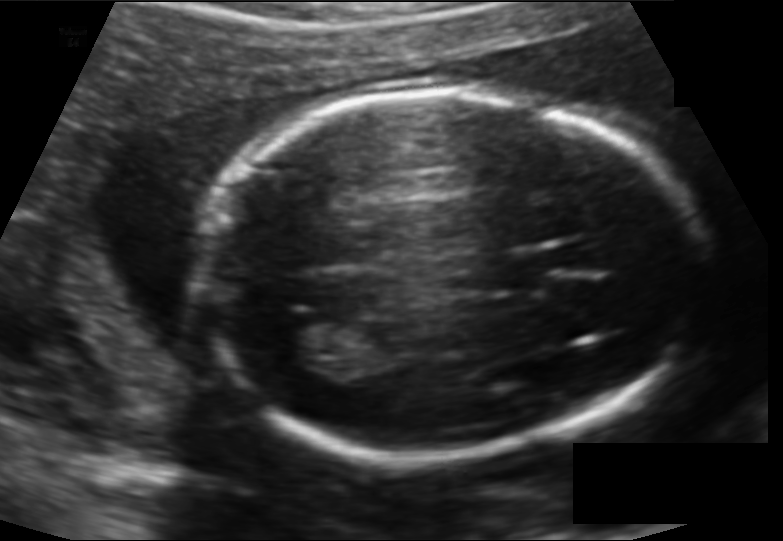
Fetal head ultrasound. Image width: 100.2 mm. Locate the lateral ventricle.

Lateral ventricle: [264,308,343,370]